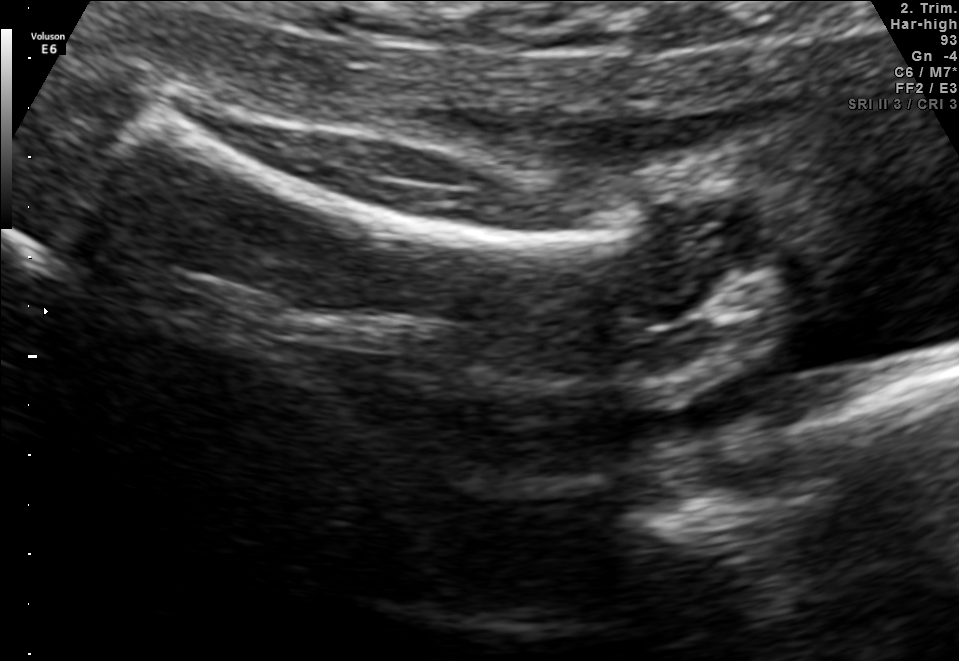
Which standard ultrasound plane is shown: fetal abdomen, fetal brain, fetal femur, fetal thorax, maternal cervix, or other? If it's fetal brain and one of the three standard brain planes (trans-thalamic, trans-cerebellum, trans-ventricular), name which.

Fetal femur